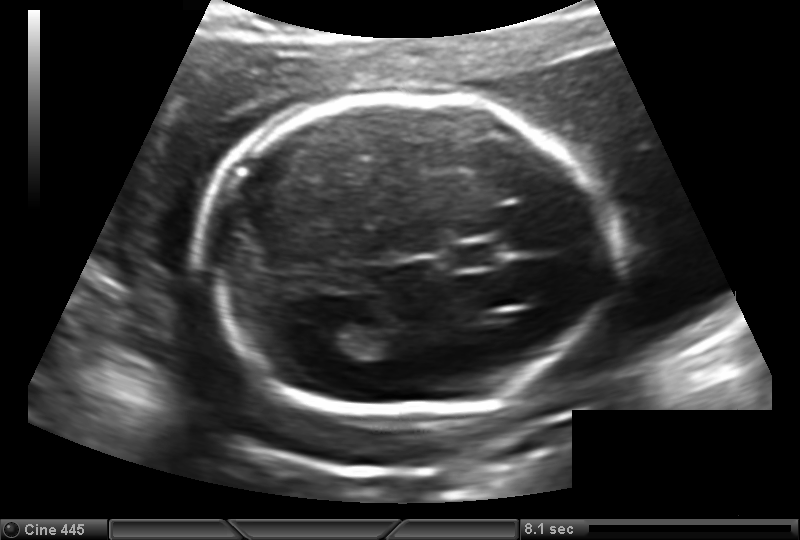
Fetal head ultrasound. Image width: 119.4 mm. Where is the lateral ventricle?

Lateral ventricle bounding box: [315,320,367,358]